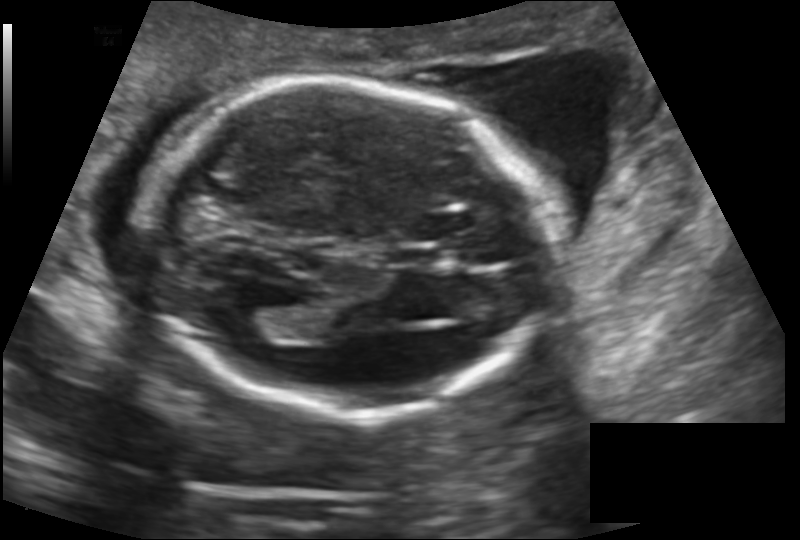
From this fetal ultrasound, estimate the head circumference (image width 116.4 mm).

Head circumference: 175.0 mm.